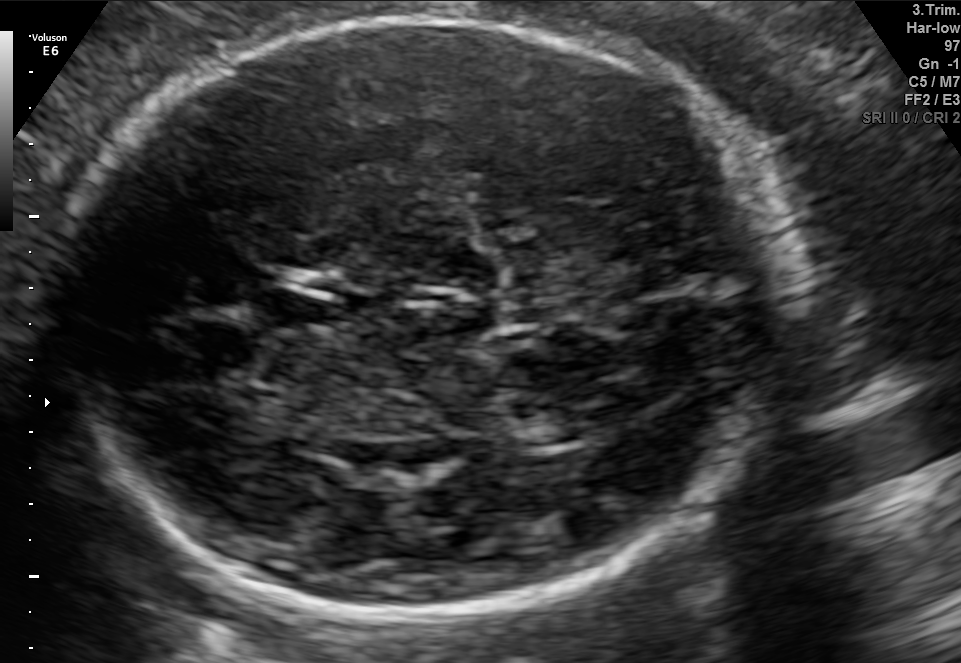
Fetal brain, trans-thalamic plane. Locate the cavum septum pellucidum.

CSP: [251,283,335,336]